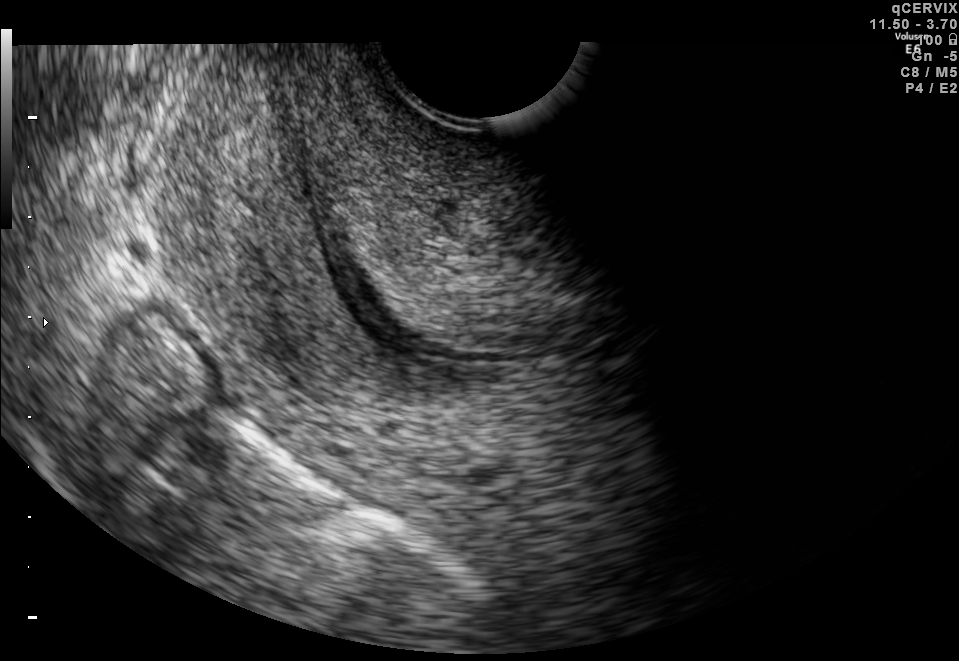
Classify this ultrasound image as one of these — fetal abdomen, fetal brain, fetal femur, fetal thorax, maternal cervix, or other. If it's fetal brain and one of the three standard brain planes (trans-thalamic, trans-cerebellum, trans-ventricular), name which.

Maternal cervix